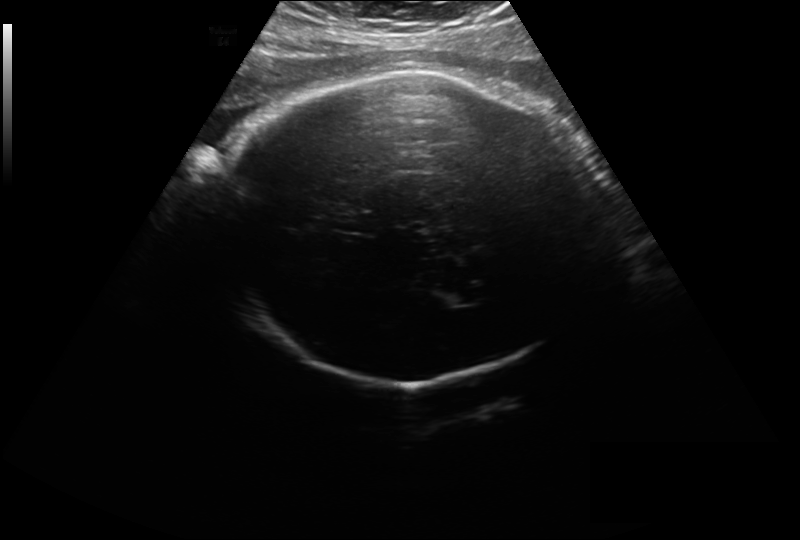
Fetal head ultrasound. Image width: 237.5 mm. Where is the fetal head?

Head bounding box: [216,70,602,383]